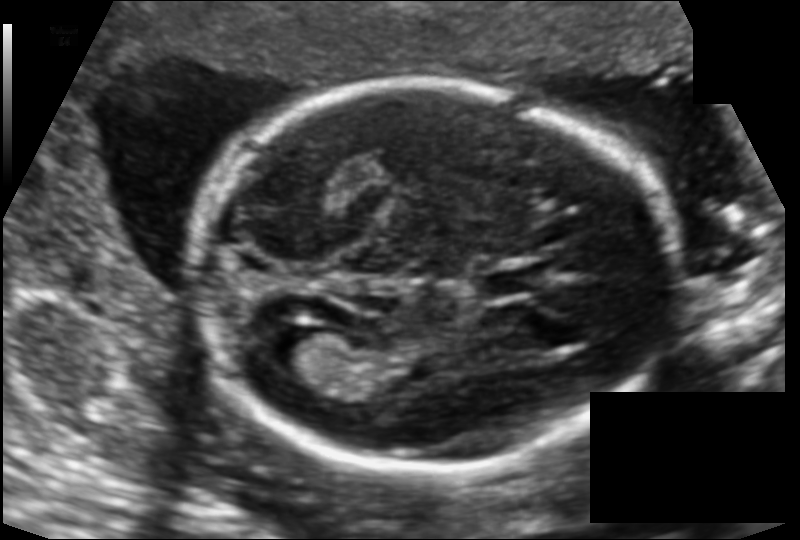
Fetal head ultrasound. Image width: 98.8 mm. Locate the lateral ventricle.

Lateral ventricle: [255,312,344,387]